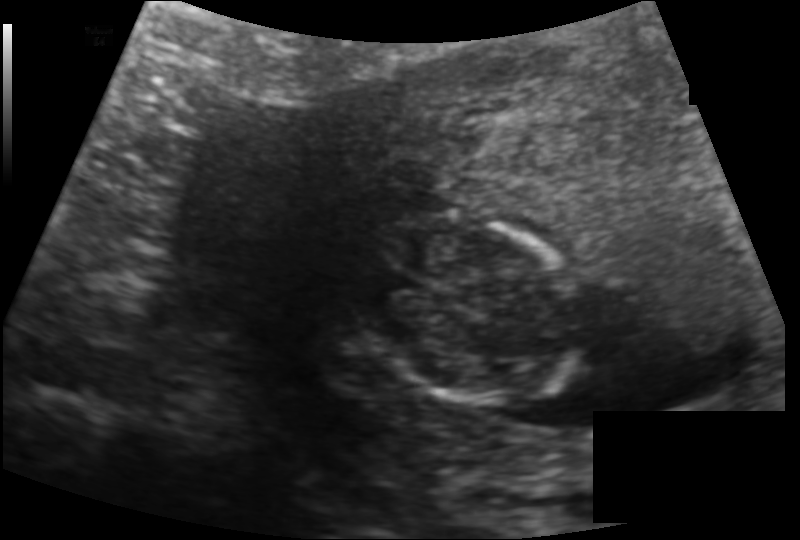
Estimate the fetal head circumference from this 2D ultrasound.

Head circumference: 87.0 mm (image width 102.6 mm).